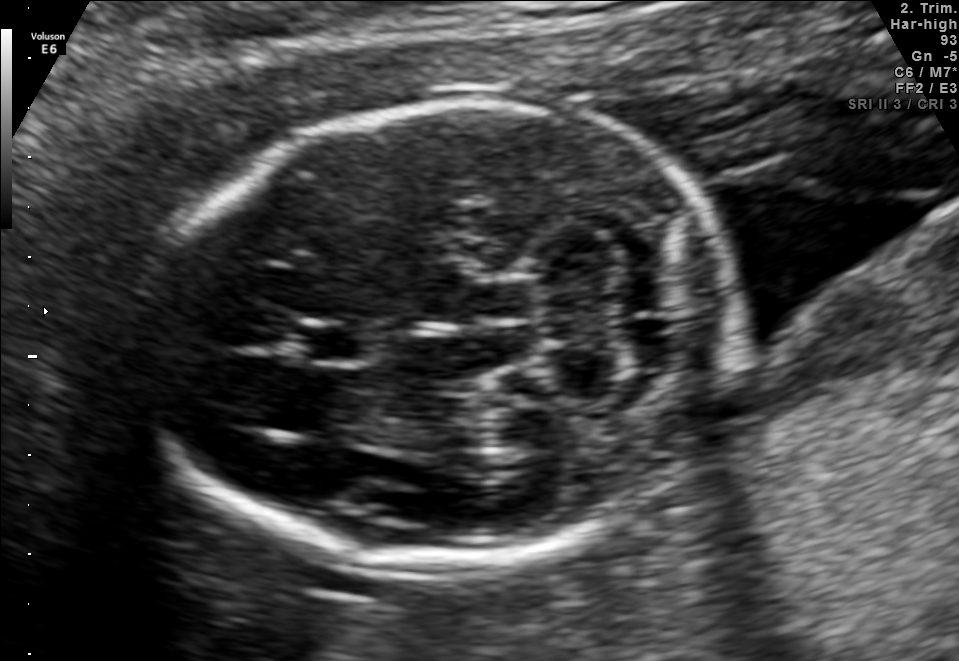
Fetal brain, trans-cerebellum plane. Where is the cavum septum pellucidum?

CSP bounding box: [299,319,376,364]